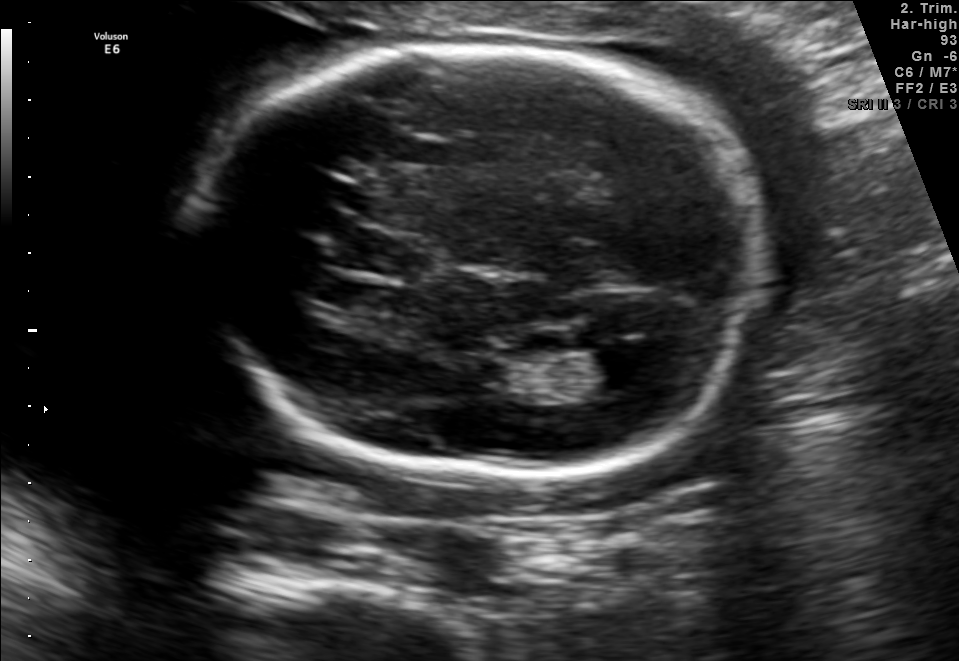
Fetal brain, trans-ventricular plane. Locate the cavum septum pellucidum.

CSP: [317,222,434,284]